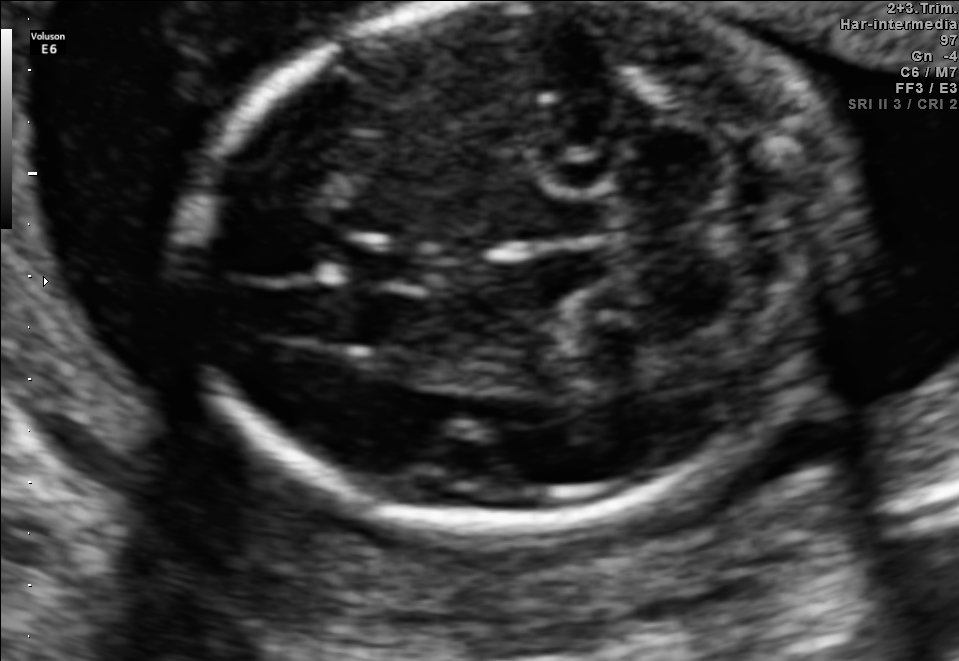
Fetal brain, trans-cerebellum plane. Locate the fetal head and, if visible, the cavum septum pellucidum (CSP) and lateral ventricle (LV). Give bounding boxes as [x1,y1,x2,y2].

Head: [181,6,850,517]
CSP: [328,235,426,291]